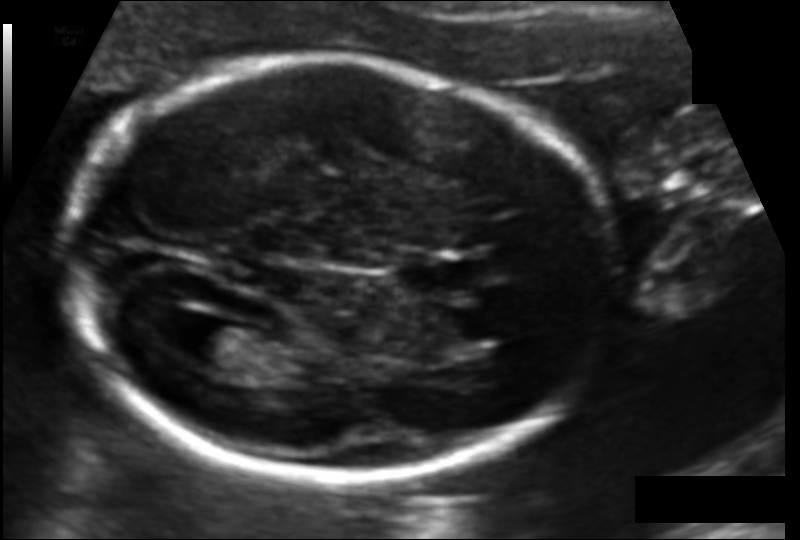
Fetal head ultrasound. Image width: 91.0 mm. Locate the fetal head and, if visible, the cavum septum pellucidum (CSP) and lateral ventricle (LV). Give bounding boxes as [x1,y1,x2,y2].

Head: [64,57,616,481]
CSP: [398,255,466,296]
Lateral ventricle: [176,315,253,371]